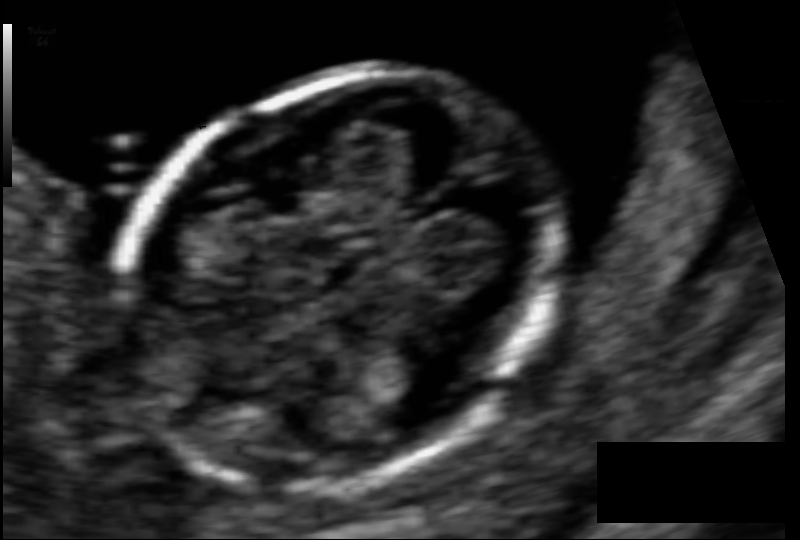
In this fetal head ultrasound, give the bounding box of the fetal head. Image width: 48.5 mm.

[114,74,564,481]